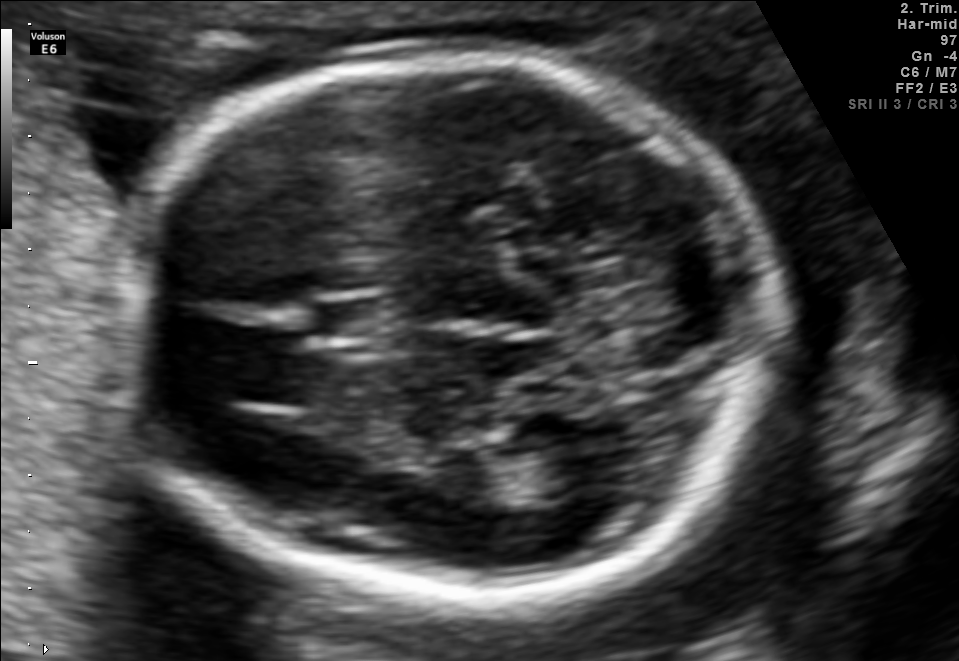
Fetal brain, trans-thalamic plane. Locate the lateral ventricle.

Lateral ventricle: [480,433,609,511]